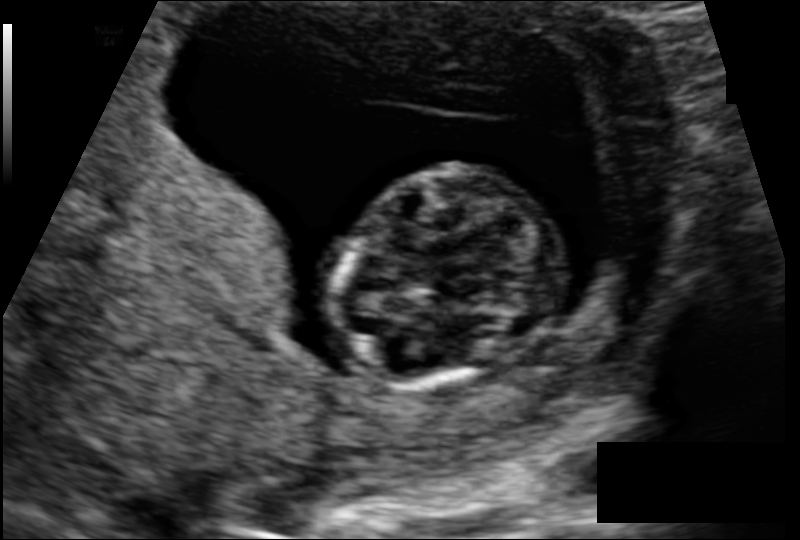
In this fetal head ultrasound, give the bounding box of the fetal head. Image width: 86.1 mm.

[337,162,543,391]